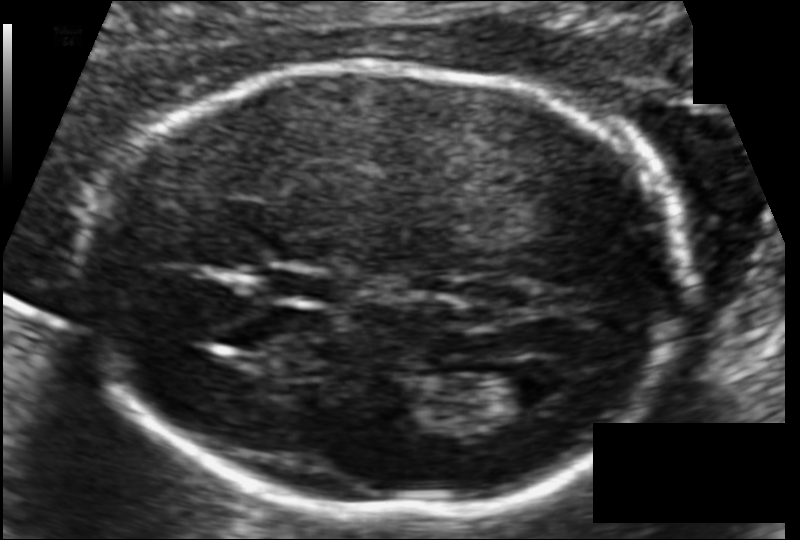
Measure the fetal head circumference shown in this ultrasound image. Image width: 81.8 mm.

Head circumference: 173.3 mm.